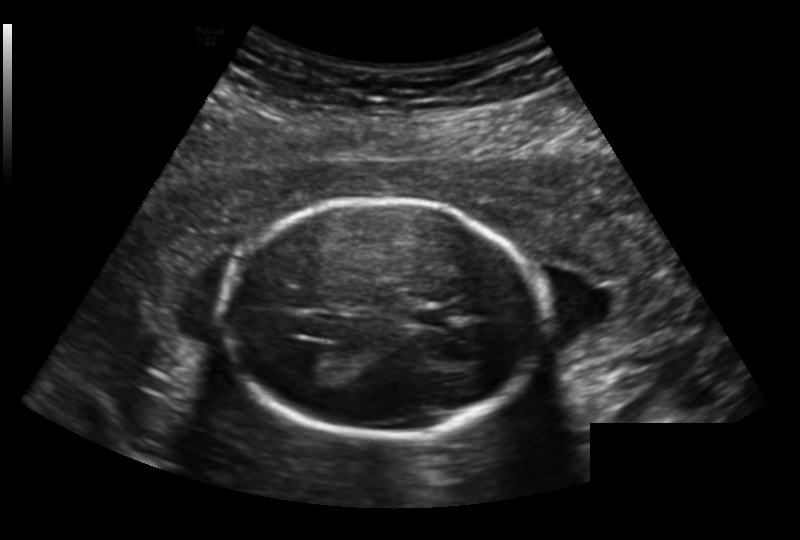
In this fetal head ultrasound, give the bounding box of the fetal head. Image width: 152.4 mm.

[226,203,551,435]